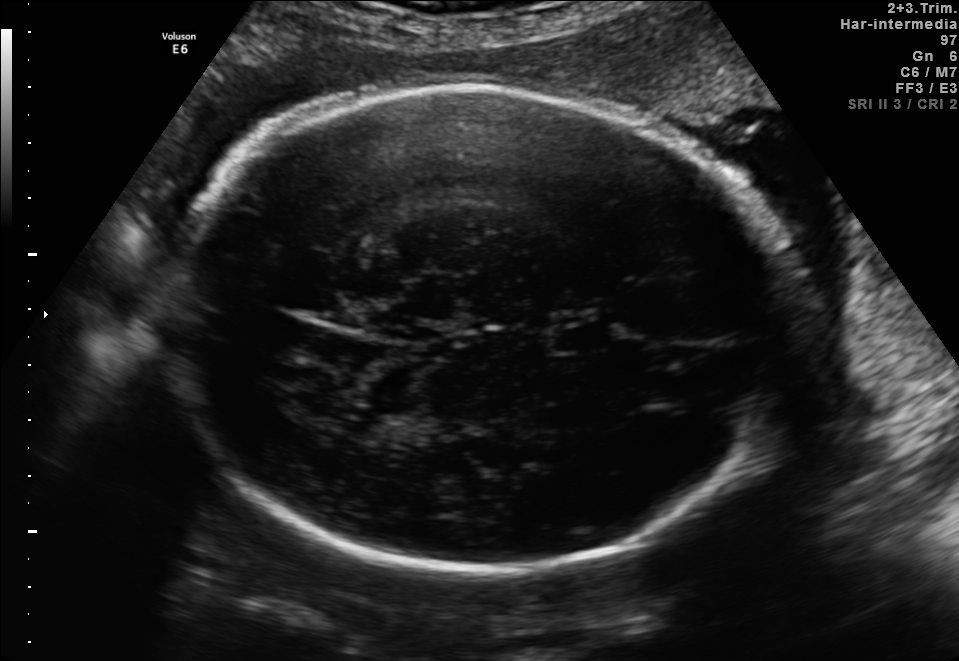
Fetal brain, trans-thalamic plane. Locate the fetal head and, if visible, the cavum septum pellucidum (CSP) and lateral ventricle (LV). Give bounding boxes as [x1,y1,x2,y2].

Head: [174,84,801,575]
CSP: [553,324,615,352]